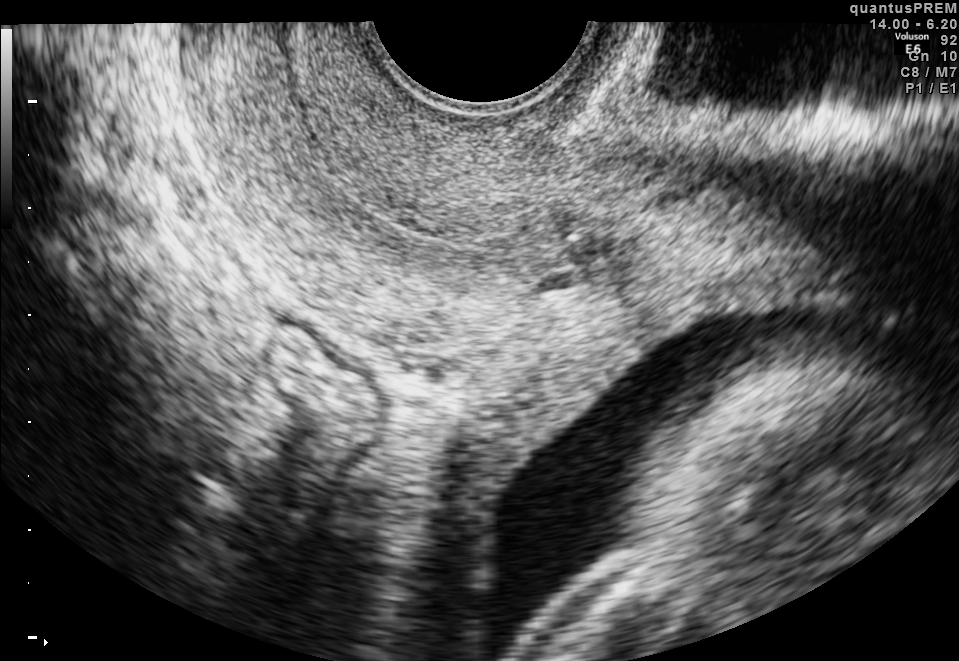
Classify this ultrasound image as one of these — fetal abdomen, fetal brain, fetal femur, fetal thorax, maternal cervix, or other. If it's fetal brain and one of the three standard brain planes (trans-thalamic, trans-cerebellum, trans-ventricular), name which.

Maternal cervix